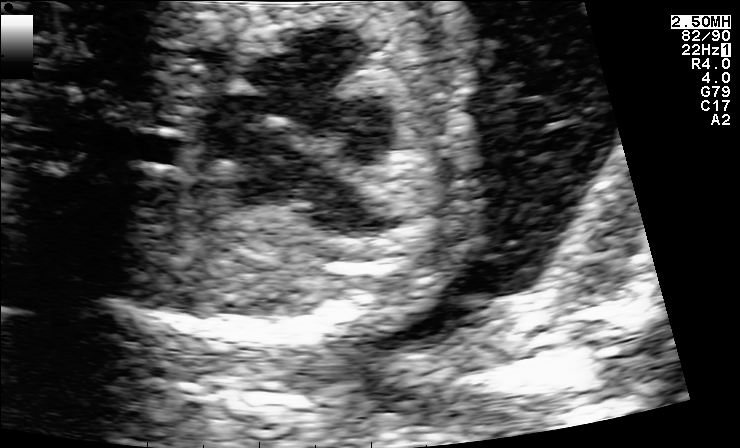
Which standard ultrasound plane is shown: fetal abdomen, fetal brain, fetal femur, fetal thorax, maternal cervix, or other? If it's fetal brain and one of the three standard brain planes (trans-thalamic, trans-cerebellum, trans-ventricular), name which.

Fetal thorax